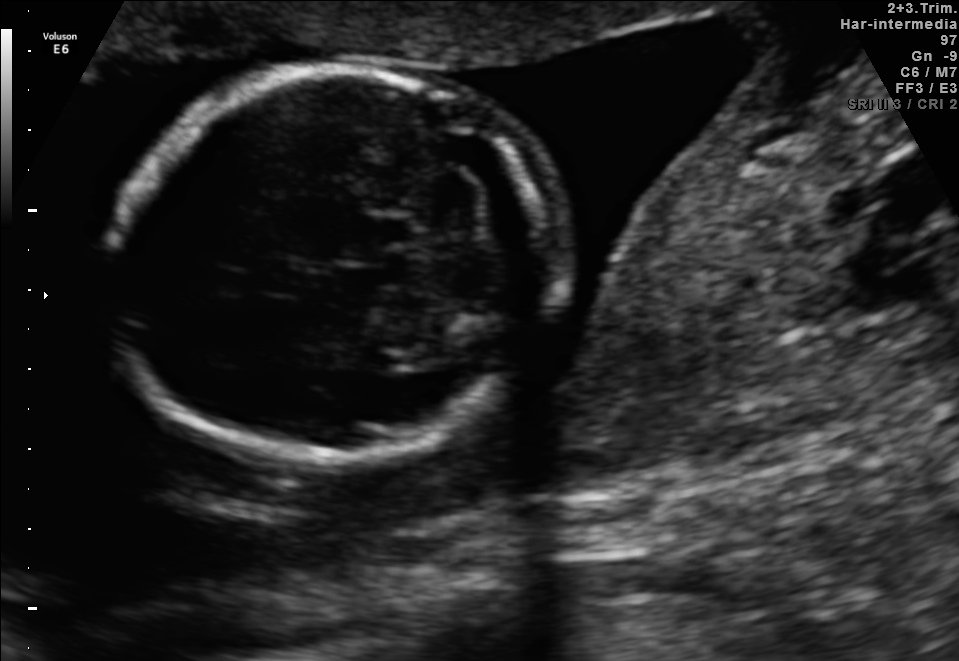
Fetal brain, trans-cerebellum plane. Locate the fetal head.

Head: [111,67,548,464]